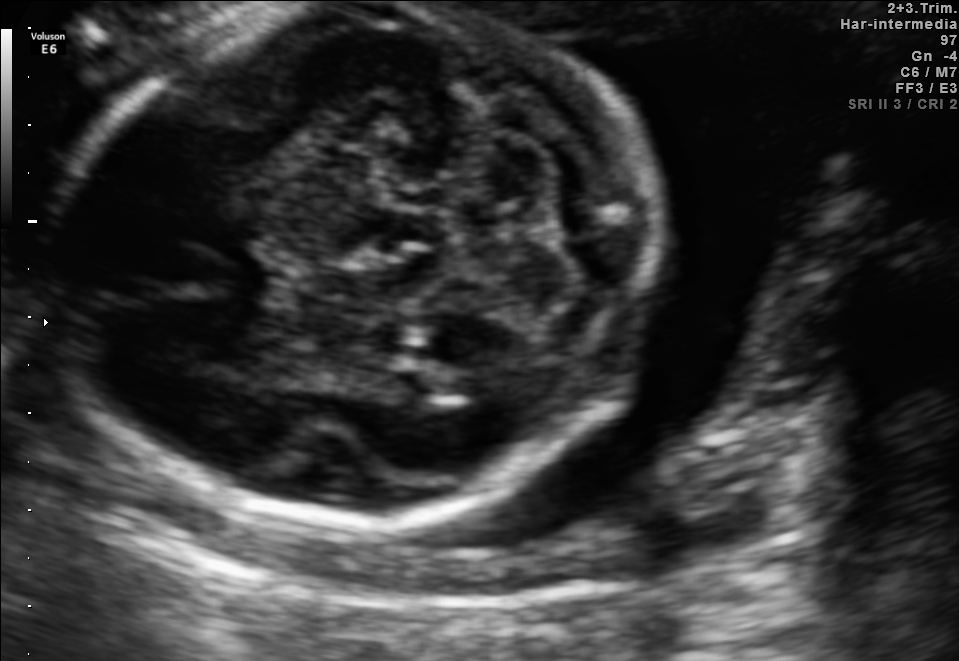
Fetal brain, trans-cerebellum plane. Give [x1,y1,x2,y2] bounding boxes for each visible structure among: fetal head, CSP, LV.

Head: [51,4,656,525]